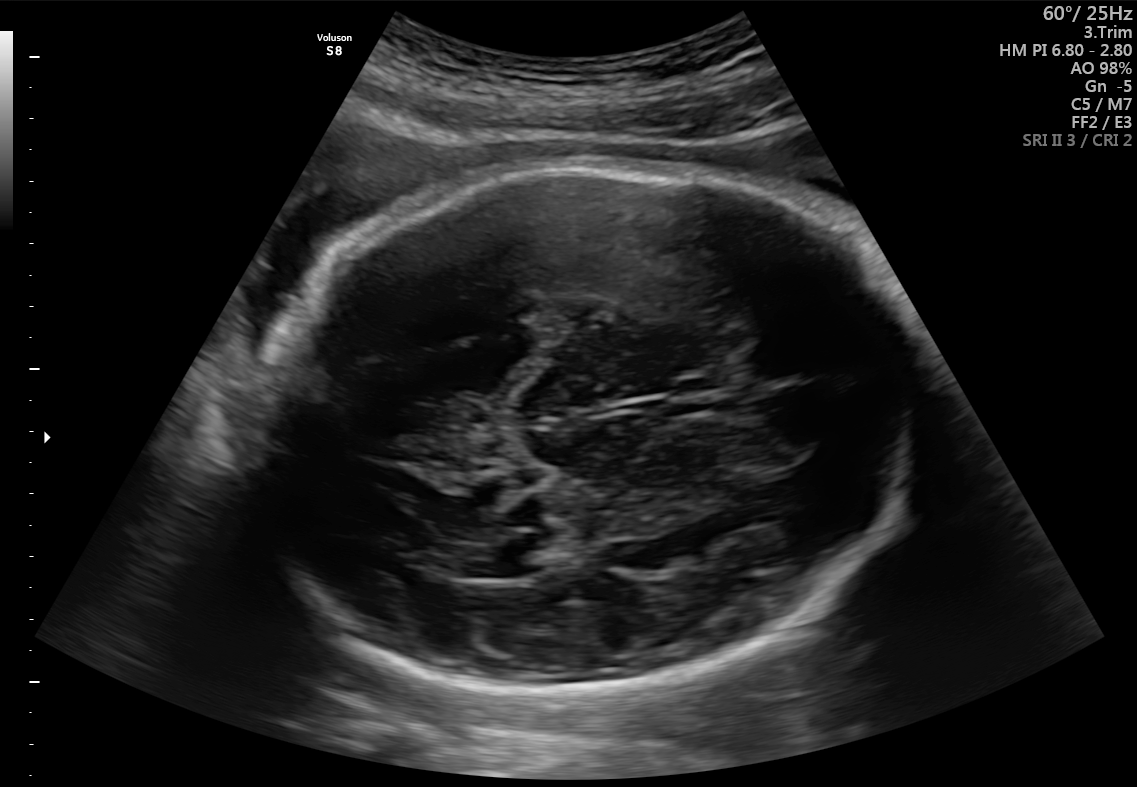
Fetal brain, trans-ventricular plane. Where is the fetal head?

Head bounding box: [241,155,922,701]